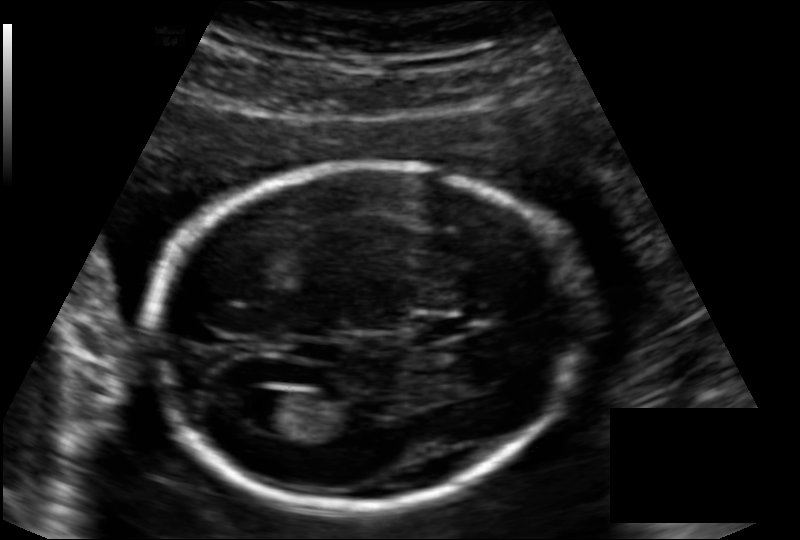
What is the fetal head circumference? Image width is 108.5 mm.

173.3 mm